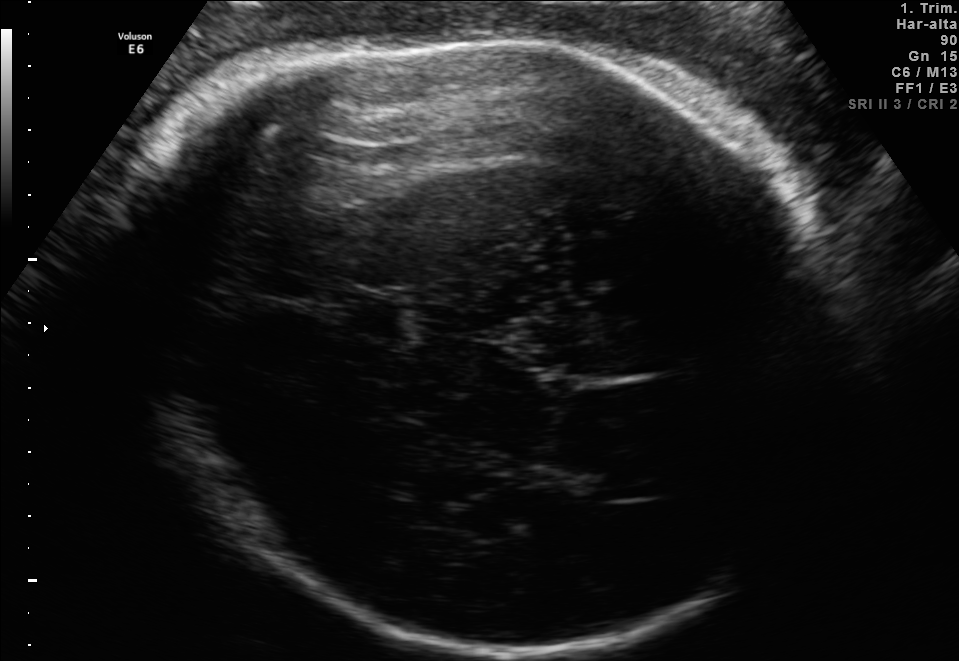
Fetal brain, trans-thalamic plane. Where is the fetal head?

Head bounding box: [133,33,846,652]